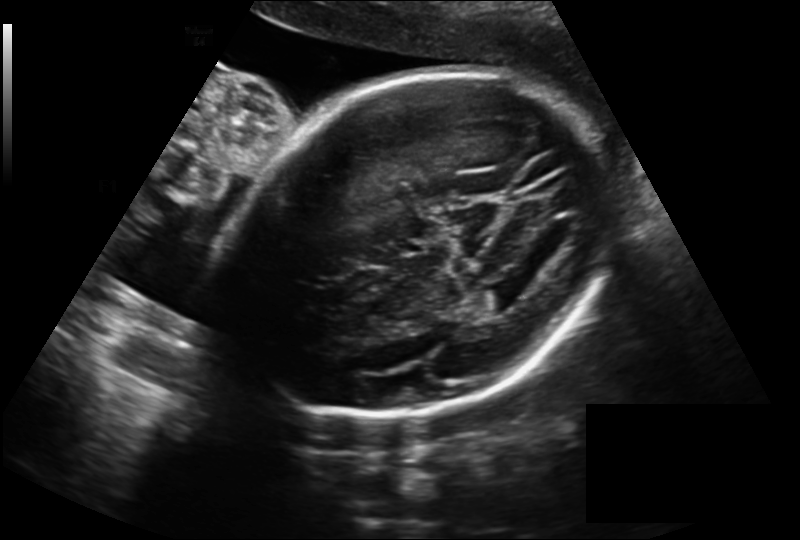
Estimate the fetal head circumference from this 2D ultrasound. Image width: 179.9 mm.

Head circumference: 260.6 mm.